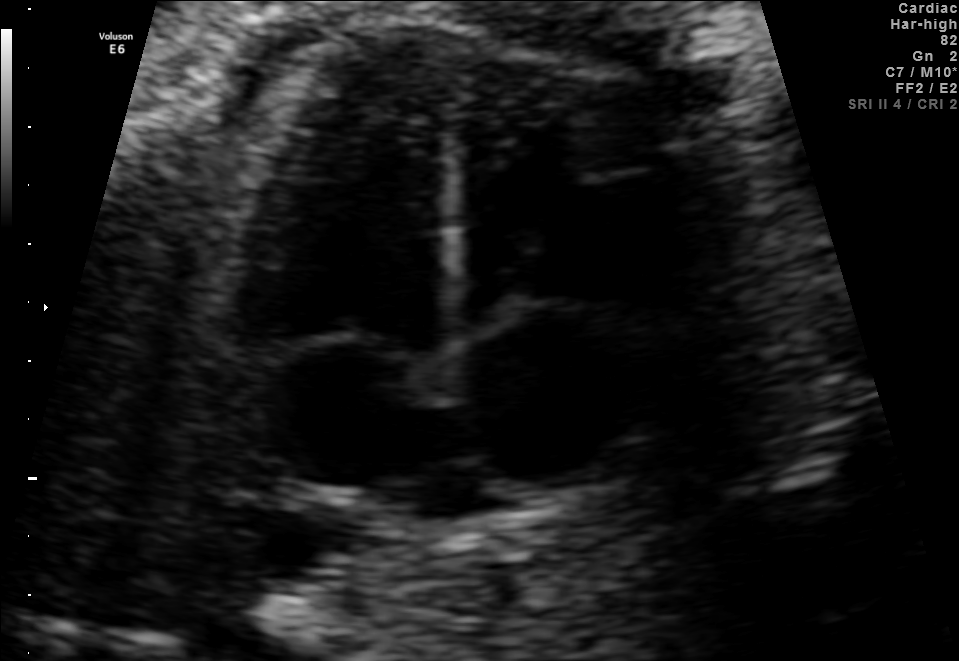
Which standard ultrasound plane is shown: fetal abdomen, fetal brain, fetal femur, fetal thorax, maternal cervix, or other? If it's fetal brain and one of the three standard brain planes (trans-thalamic, trans-cerebellum, trans-ventricular), name which.

Fetal thorax